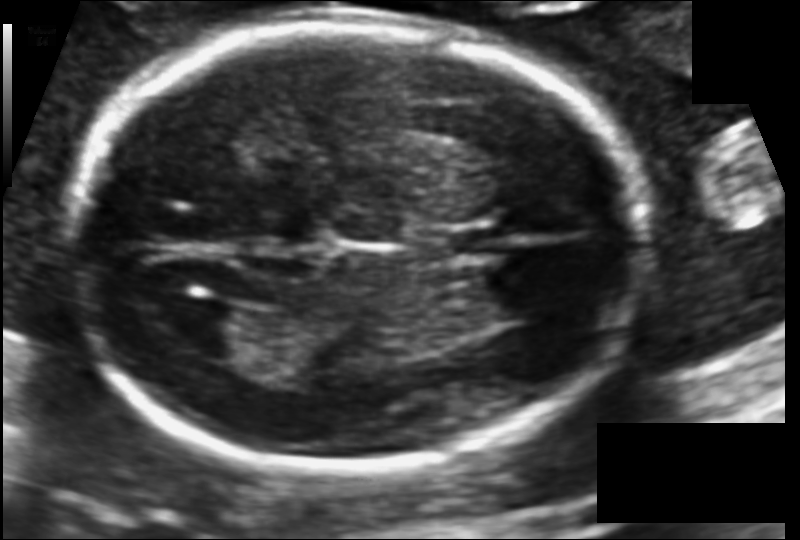
Fetal head ultrasound. Image width: 90.1 mm. Locate the fetal head and, if visible, the cavum septum pellucidum (CSP) and lateral ventricle (LV). Give bounding boxes as [x1,y1,x2,y2].

Head: [63,25,650,471]
CSP: [434,221,500,262]
Lateral ventricle: [157,293,251,364]